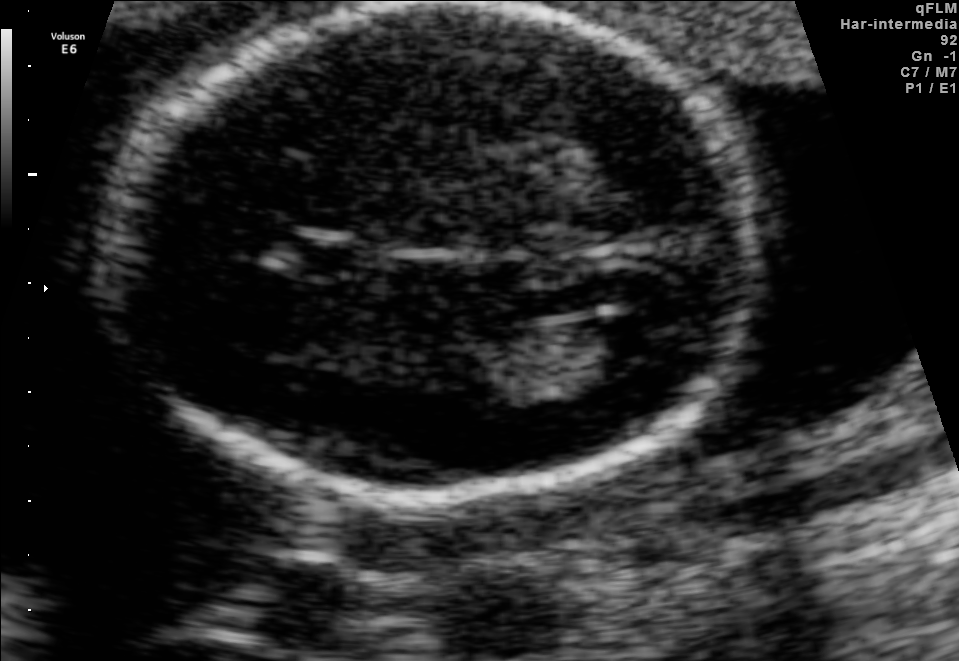
In this fetal brain, trans-ventricular plane, give bounding boxes for the head outline, cavum septum pellucidum (CSP), and lateral ventricle (LV), where visible.

Head: [92,3,771,512]
CSP: [279,234,370,278]
Lateral ventricle: [577,301,677,376]